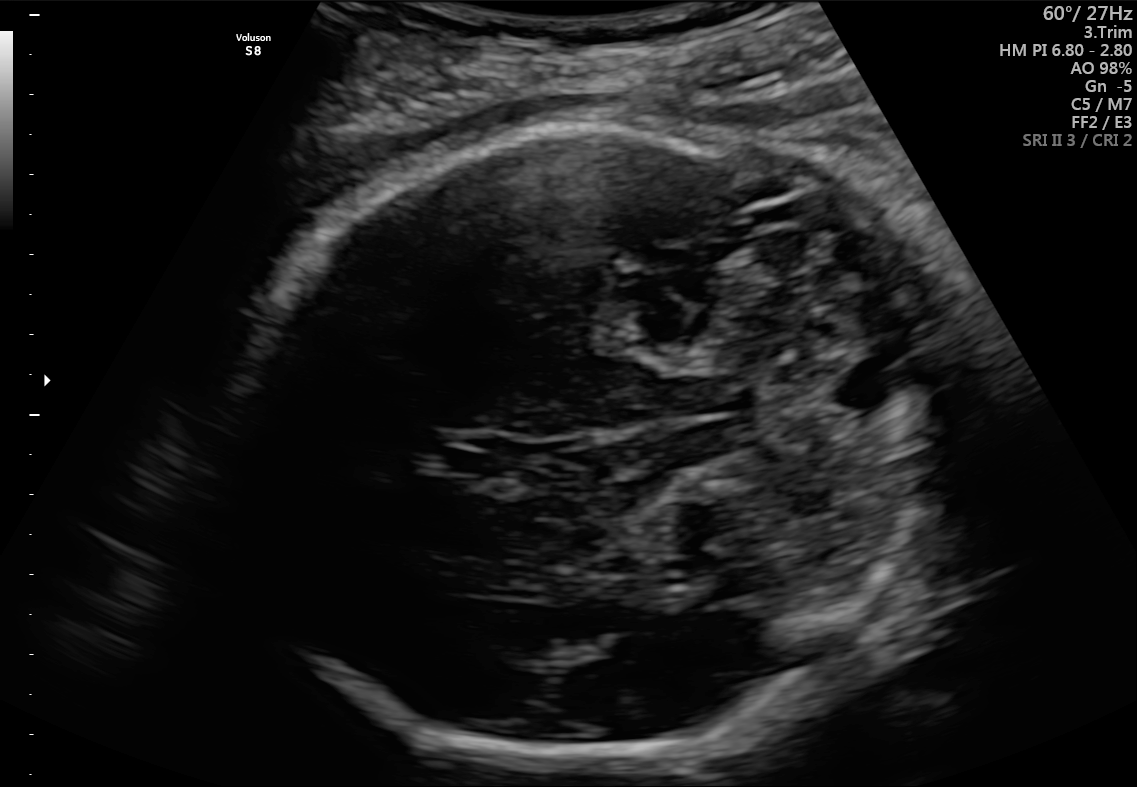
Which standard ultrasound plane is shown: fetal abdomen, fetal brain, fetal femur, fetal thorax, maternal cervix, or other? If it's fetal brain and one of the three standard brain planes (trans-thalamic, trans-cerebellum, trans-ventricular), name which.

Fetal brain (trans-cerebellum plane)